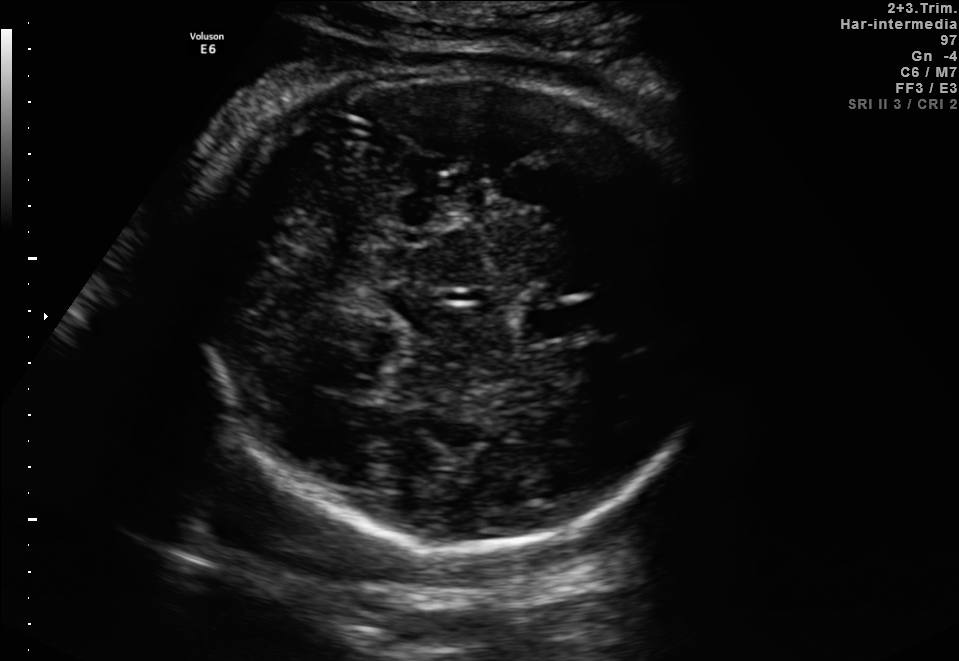
Identify the standard plane in this ultrasound image: fetal abdomen, fetal brain, fetal femur, fetal thorax, maternal cervix, or other. If it's fetal brain and one of the three standard brain planes (trans-thalamic, trans-cerebellum, trans-ventricular), name which.

Fetal brain (trans-thalamic plane)